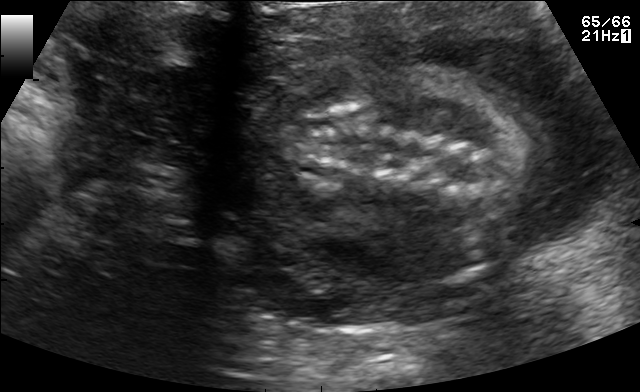
This is a 2D ultrasound frame. Does it show fetal abdomen, fetal brain, fetal femur, fetal thorax, maternal cervix, or other? If it's fetal brain and one of the three standard brain planes (trans-thalamic, trans-cerebellum, trans-ventricular), name which.

Other